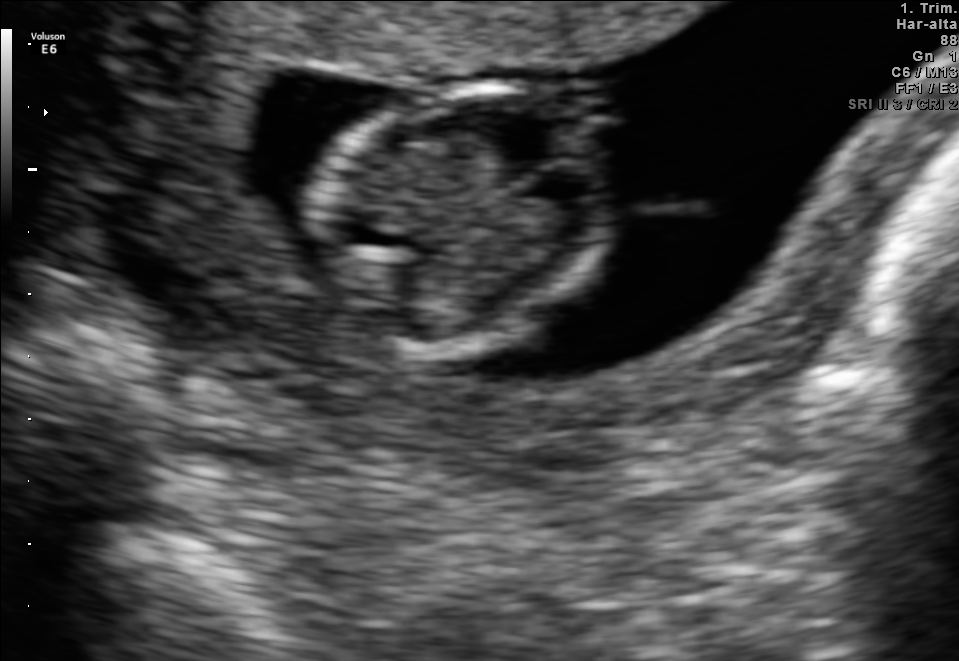
Classify this ultrasound image as one of these — fetal abdomen, fetal brain, fetal femur, fetal thorax, maternal cervix, or other. If it's fetal brain and one of the three standard brain planes (trans-thalamic, trans-cerebellum, trans-ventricular), name which.

Fetal brain (trans-thalamic plane)